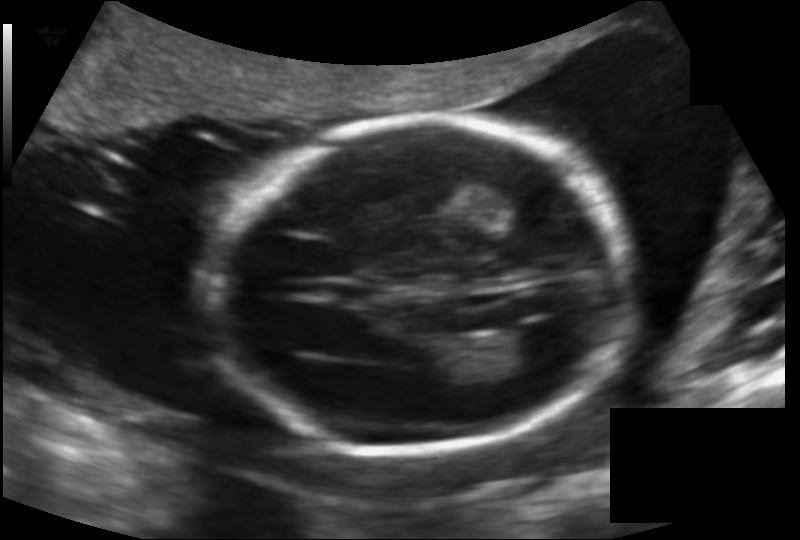
In this fetal head ultrasound, give the bounding box of the fetal head. Image width: 113.7 mm.

[204,119,634,449]